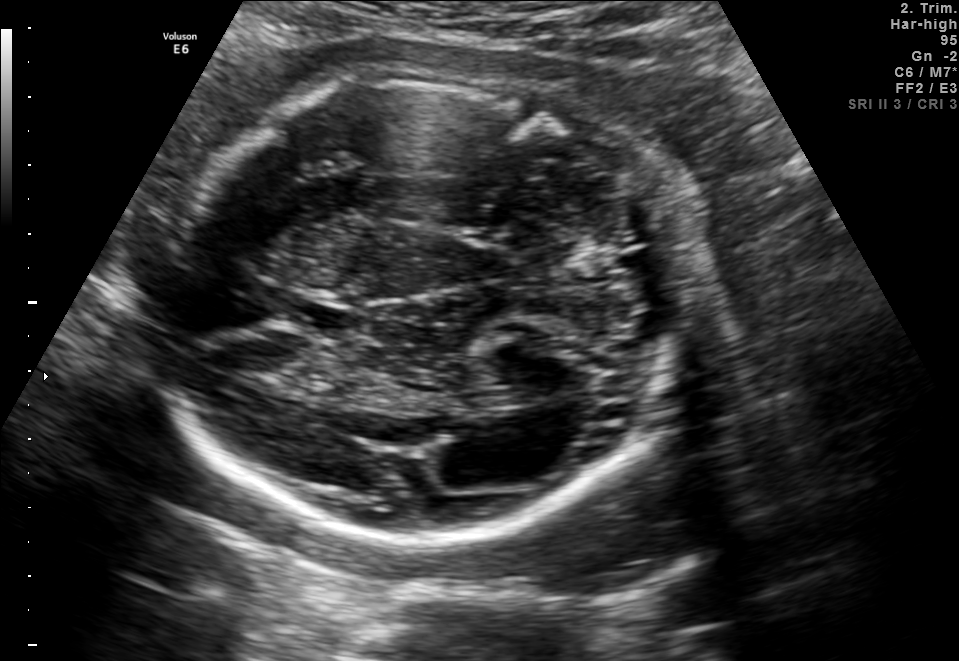
Fetal brain, trans-thalamic plane. Locate the fetal head and, if visible, the cavum septum pellucidum (CSP) and lateral ventricle (LV). Give bounding boxes as [x1,y1,x2,y2].

Head: [156,73,679,538]
CSP: [290,300,359,341]
Lateral ventricle: [459,387,529,408]